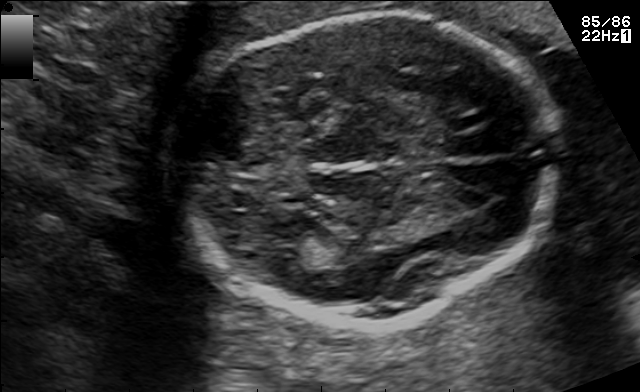
Fetal brain, trans-thalamic plane. Give [x1,y1,x2,y2] bounding boxes for each visible structure among: fetal head, CSP, LV.

Head: [176,12,562,327]